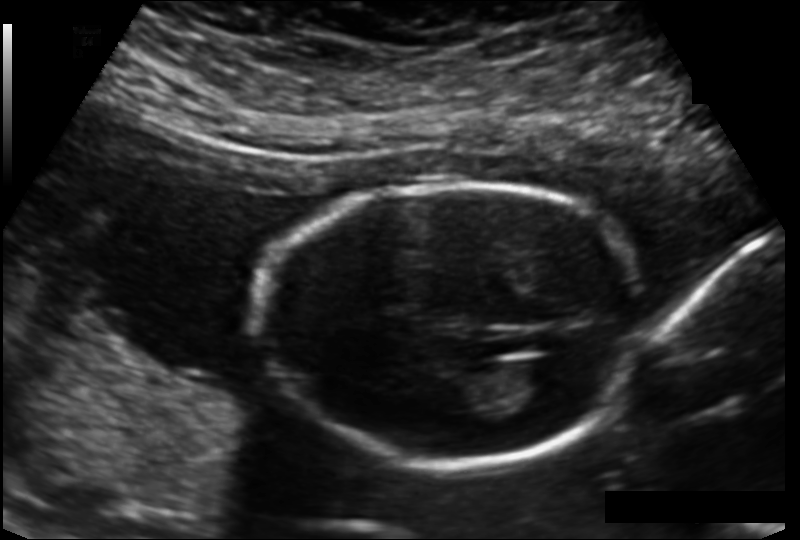
In this fetal head ultrasound, give bounding boxes for the head outline, cavum septum pellucidum (CSP), and lateral ventricle (LV), where visible. Image width: 107.7 mm.

Head: [260,181,647,465]